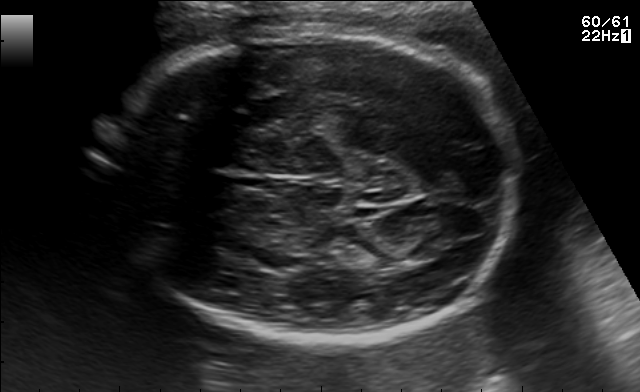
Classify this ultrasound image as one of these — fetal abdomen, fetal brain, fetal femur, fetal thorax, maternal cervix, or other. If it's fetal brain and one of the three standard brain planes (trans-thalamic, trans-cerebellum, trans-ventricular), name which.

Fetal brain (trans-thalamic plane)